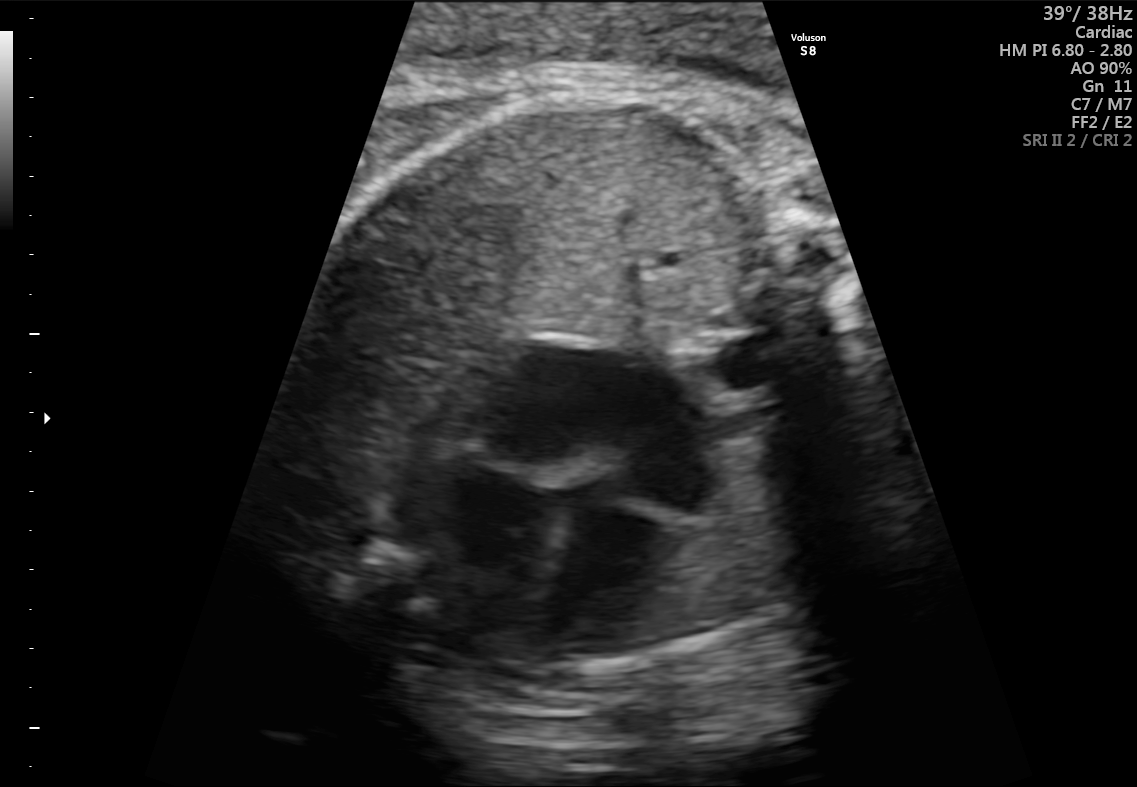
Identify the standard plane in this ultrasound image: fetal abdomen, fetal brain, fetal femur, fetal thorax, maternal cervix, or other. If it's fetal brain and one of the three standard brain planes (trans-thalamic, trans-cerebellum, trans-ventricular), name which.

Fetal thorax